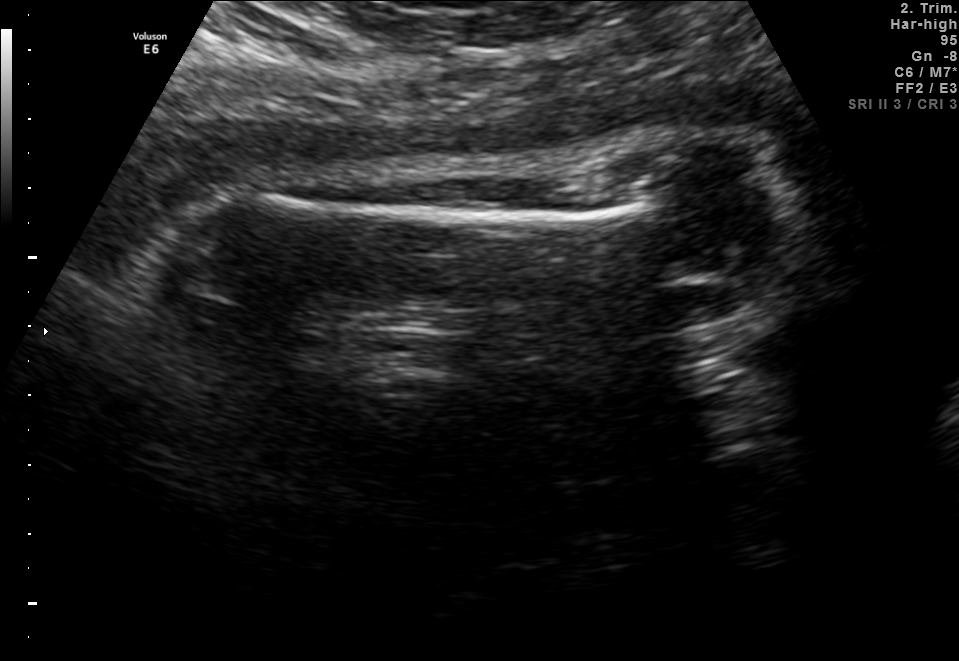
This is a 2D ultrasound frame. Does it show fetal abdomen, fetal brain, fetal femur, fetal thorax, maternal cervix, or other? If it's fetal brain and one of the three standard brain planes (trans-thalamic, trans-cerebellum, trans-ventricular), name which.

Fetal femur